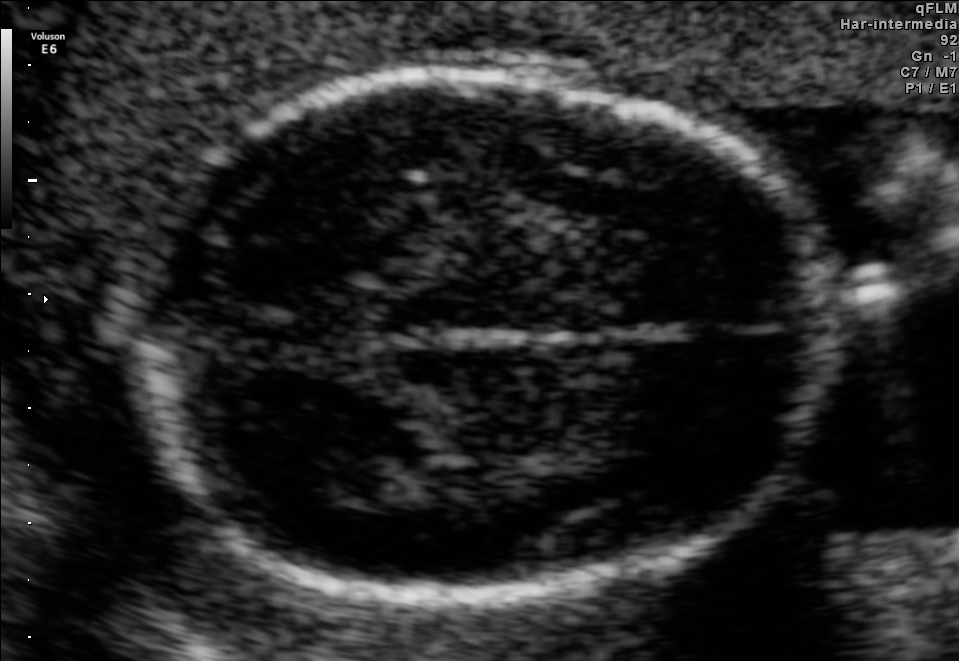
In this fetal brain, trans-thalamic plane, give the bounding box of the fetal head.

[165,70,822,591]